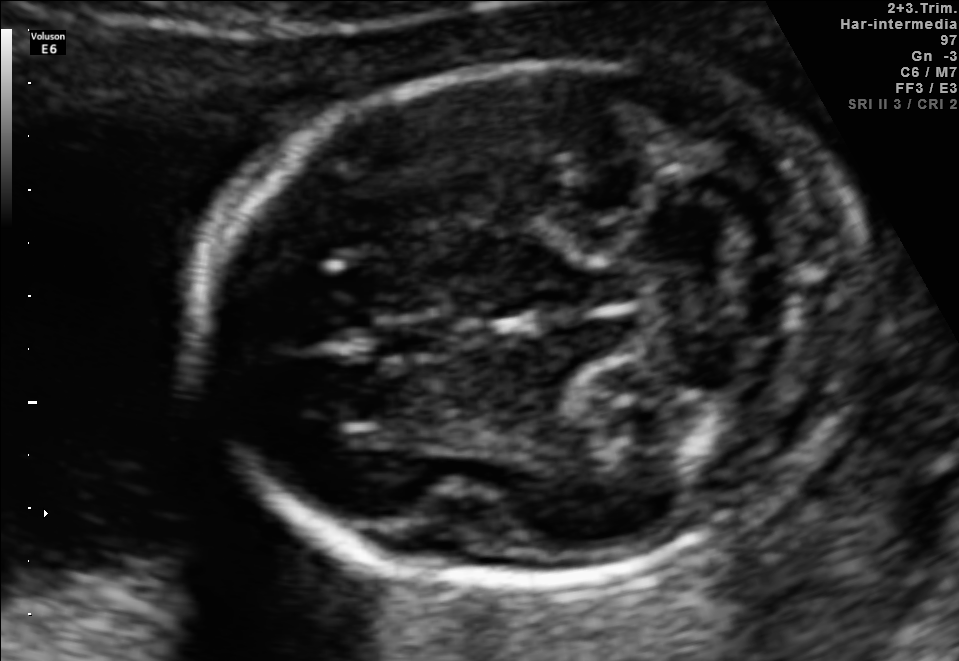
In this fetal brain, trans-cerebellum plane, give bounding boxes for the head outline, cavum septum pellucidum (CSP), and lateral ventricle (LV), where visible.

Head: [201,59,868,584]
CSP: [372,310,451,363]